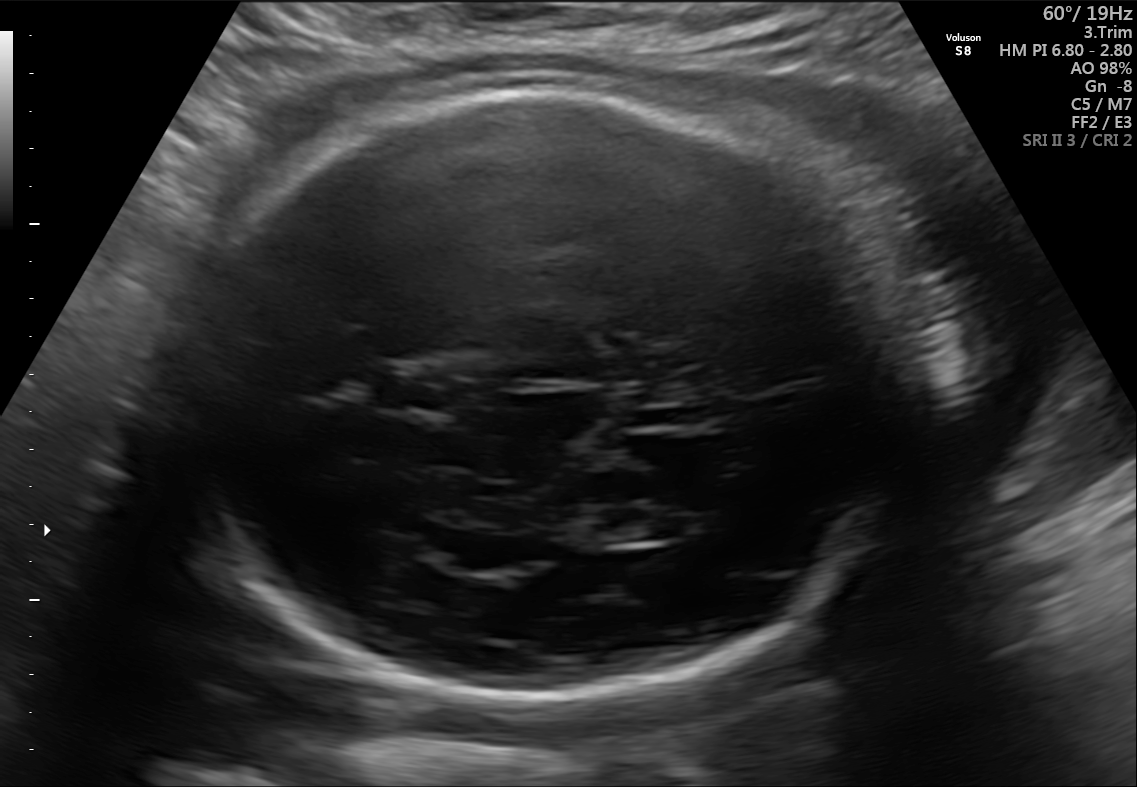
Fetal brain, trans-thalamic plane. Where is the lateral ventricle?

Lateral ventricle bounding box: [568,504,678,549]